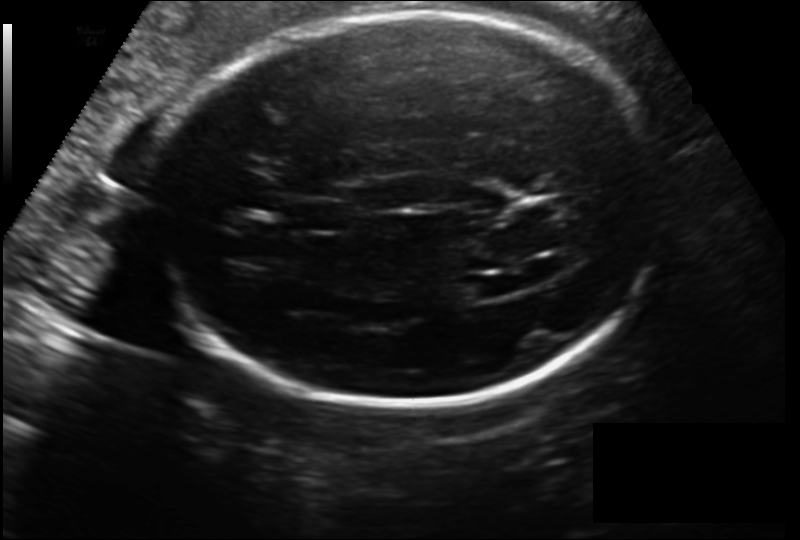
Fetal head ultrasound. Image width: 149.1 mm. Where is the lateral ventricle?

Lateral ventricle bounding box: [447,274,501,305]